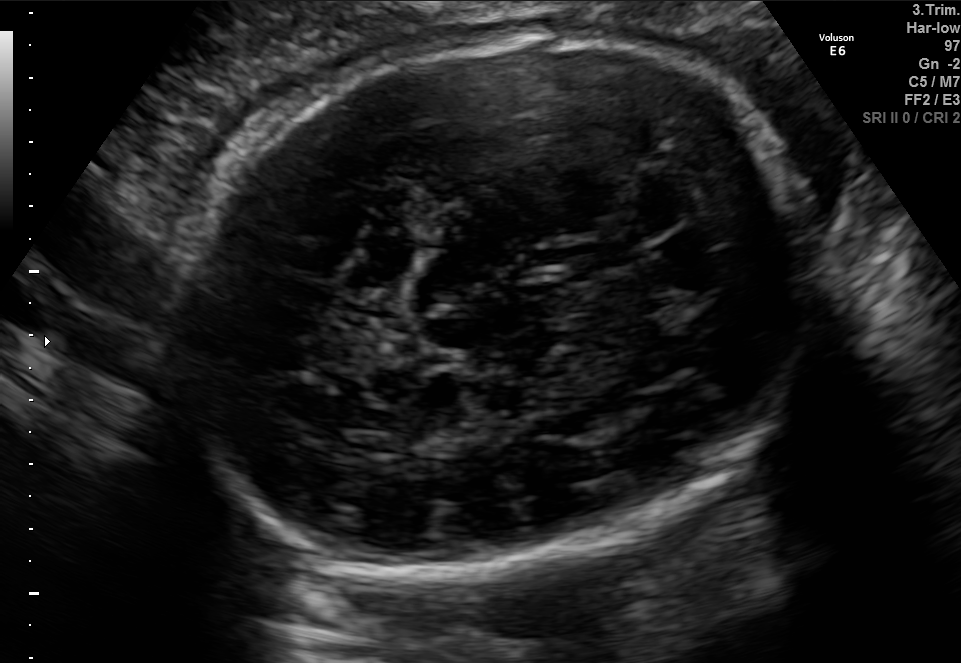
In this fetal brain, trans-thalamic plane, give bounding boxes for the head outline, cavum septum pellucidum (CSP), and lateral ventricle (LV), where visible.

Head: [183,34,802,581]